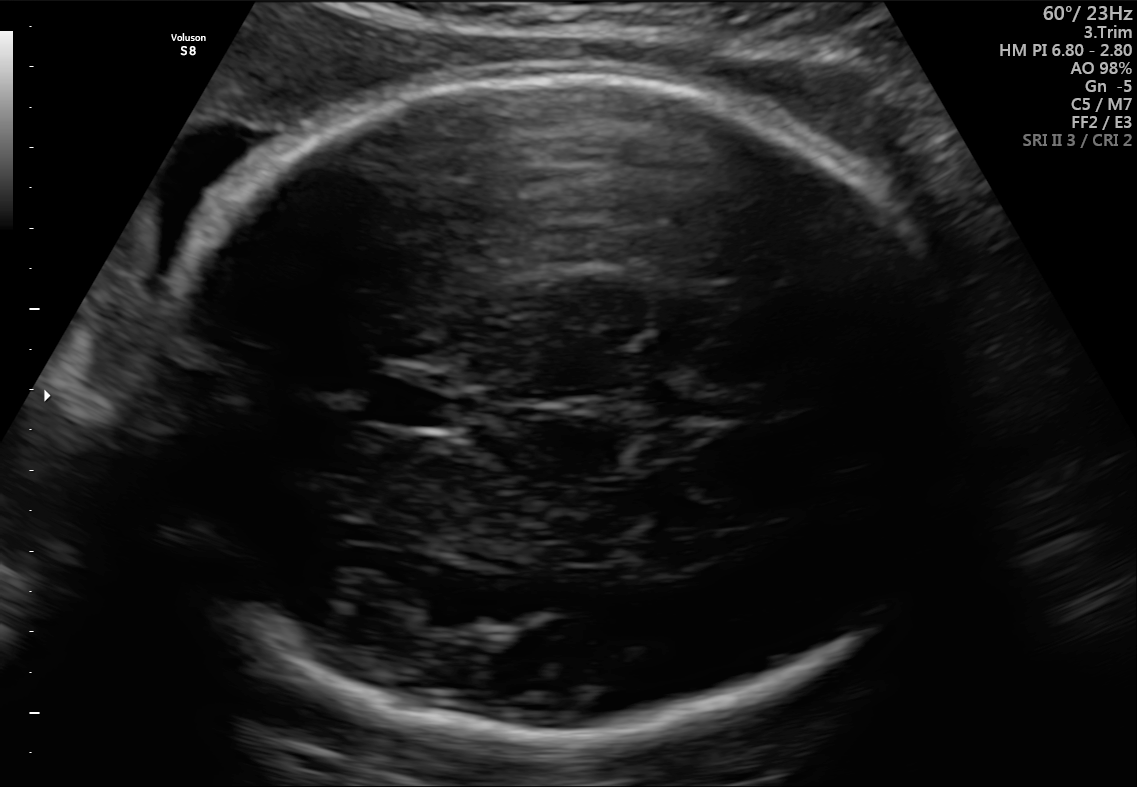
In this fetal brain, trans-thalamic plane, give the bounding box of the fetal head.

[159,75,964,743]